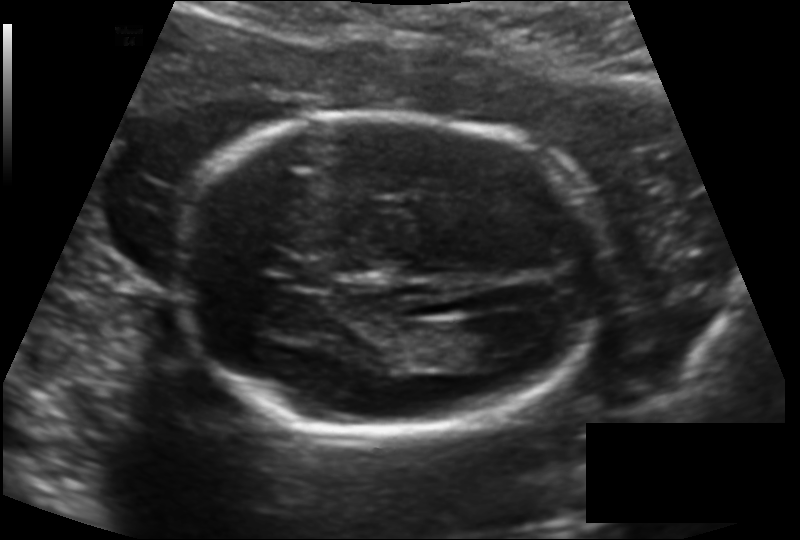
In this fetal head ultrasound, give bounding boxes for the head outline, cavum septum pellucidum (CSP), and lateral ventricle (LV), where visible. Image width: 110.7 mm.

Head: [175,115,605,431]
CSP: [289,261,330,288]
Lateral ventricle: [439,318,519,370]